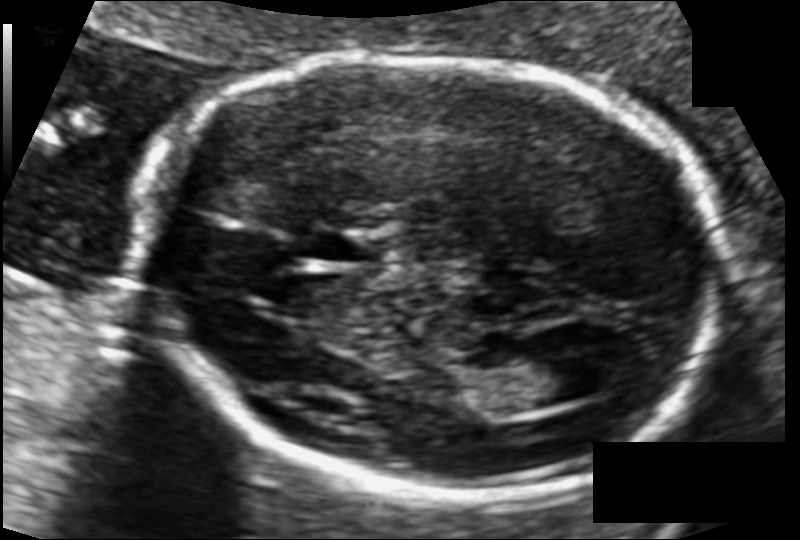
Measure the fetal head circumference shown in this ultrasound image. Image width: 81.0 mm.

Head circumference: 172.0 mm.